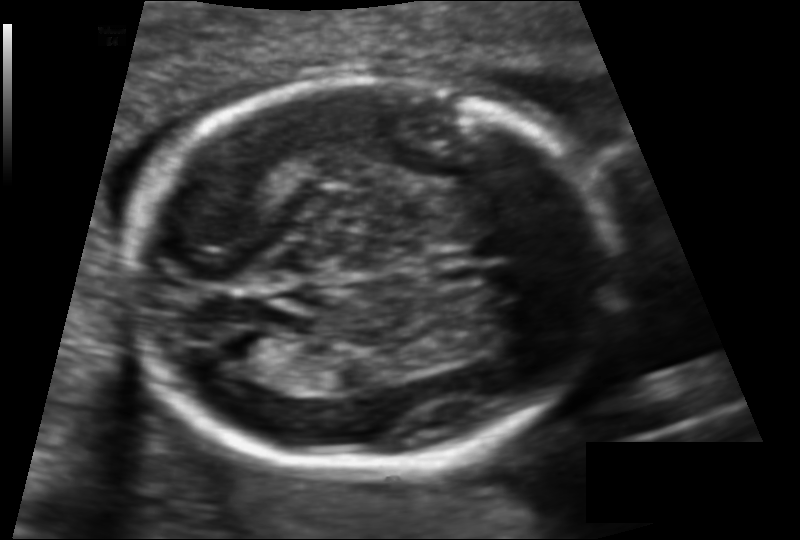
In this fetal head ultrasound, give bounding boxes for the head outline, cavum septum pellucidum (CSP), and lateral ventricle (LV), where visible. Image width: 94.9 mm.

Head: [123,75,615,465]
Lateral ventricle: [208,322,283,377]